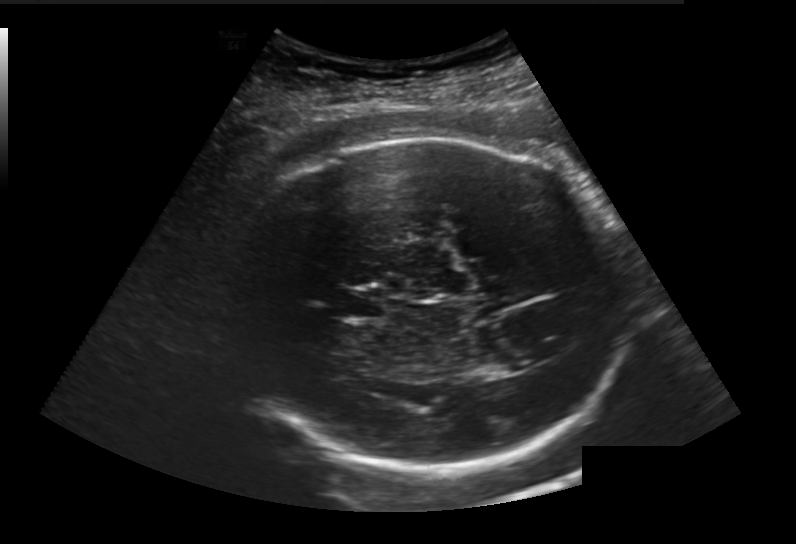
Estimate the fetal head circumference from this 2D ultrasound. Image width: 187.6 mm.

Head circumference: 277.4 mm.